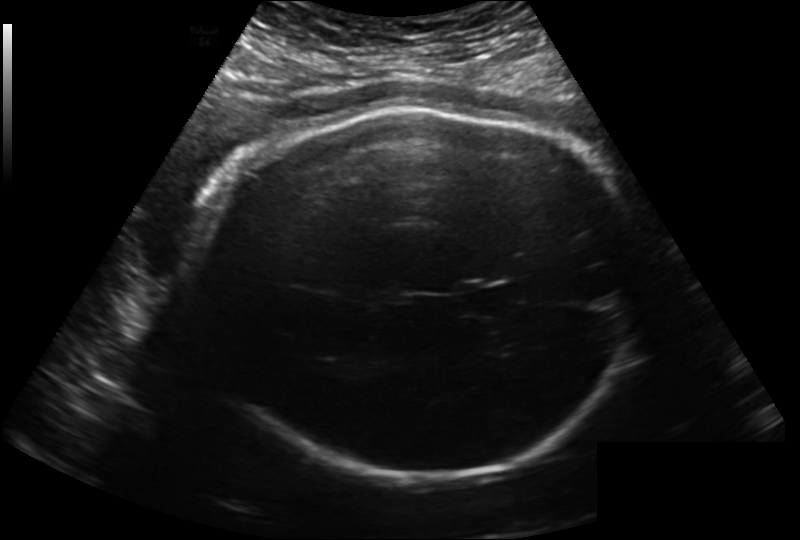
Measure the fetal head circumference shown in this ultrasound image. Image width: 177.2 mm.

Head circumference: 291.4 mm.